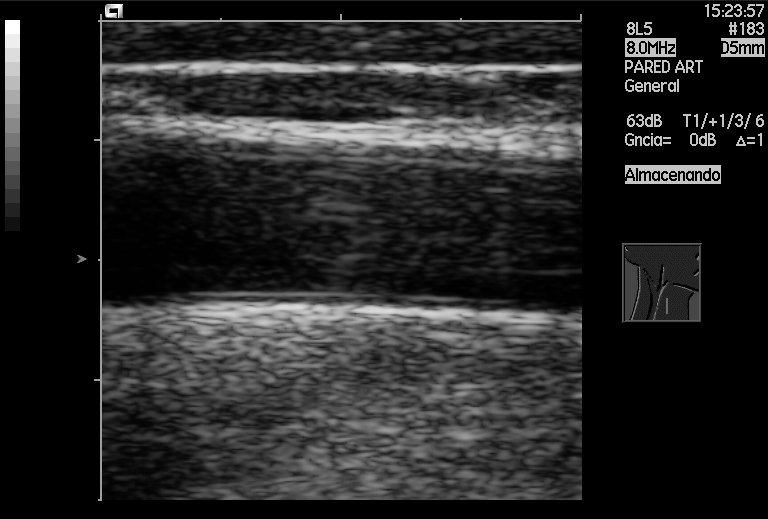
Classify this ultrasound image as one of these — fetal abdomen, fetal brain, fetal femur, fetal thorax, maternal cervix, or other. If it's fetal brain and one of the three standard brain planes (trans-thalamic, trans-cerebellum, trans-ventricular), name which.

Other